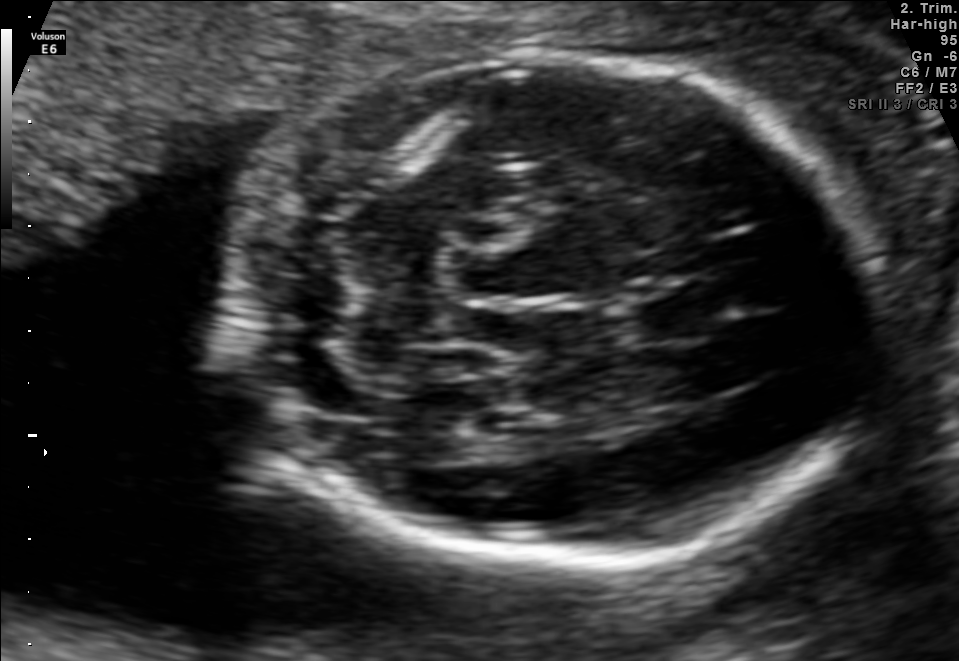
Fetal brain, trans-cerebellum plane. Where is the fetal head?

Head bounding box: [225,56,874,565]